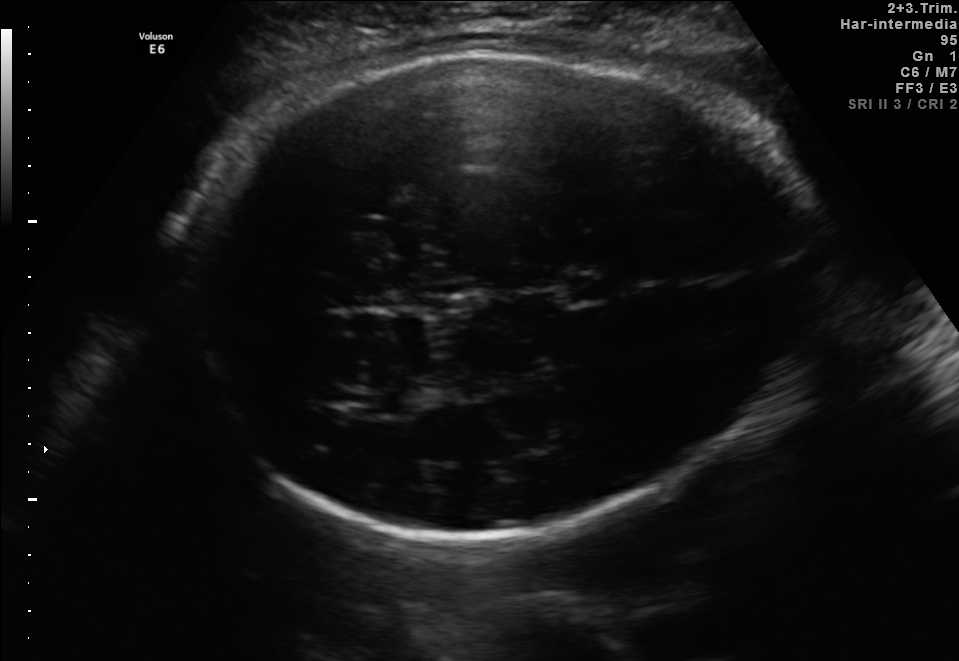
In this fetal brain, trans-thalamic plane, give bounding boxes for the head outline, cavum septum pellucidum (CSP), and lateral ventricle (LV), where visible.

Head: [179,54,804,545]
CSP: [566,274,611,304]
Lateral ventricle: [340,389,411,415]